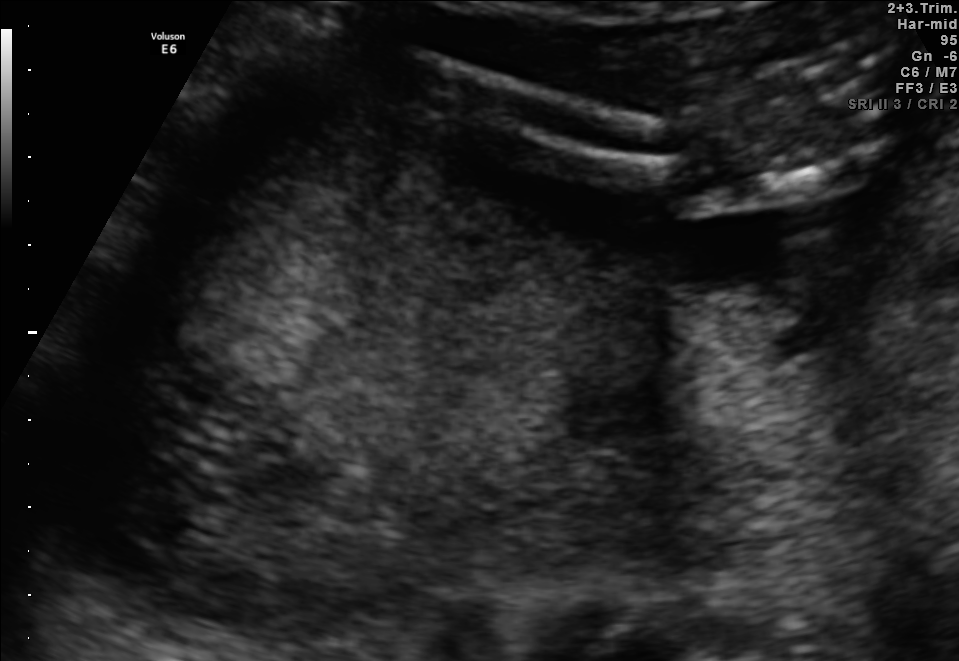
Which standard ultrasound plane is shown: fetal abdomen, fetal brain, fetal femur, fetal thorax, maternal cervix, or other? If it's fetal brain and one of the three standard brain planes (trans-thalamic, trans-cerebellum, trans-ventricular), name which.

Other